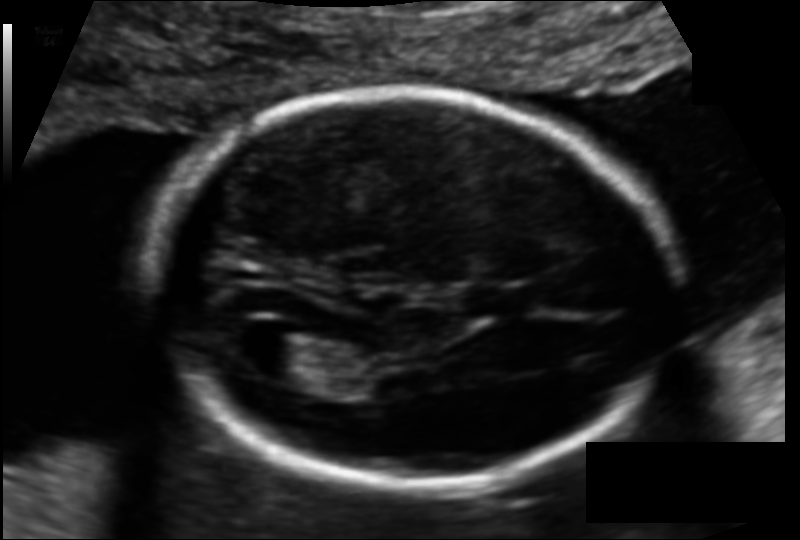
In this fetal head ultrasound, give the bounding box of the lateral ventricle. Image width: 91.1 mm.

[239,325,330,387]